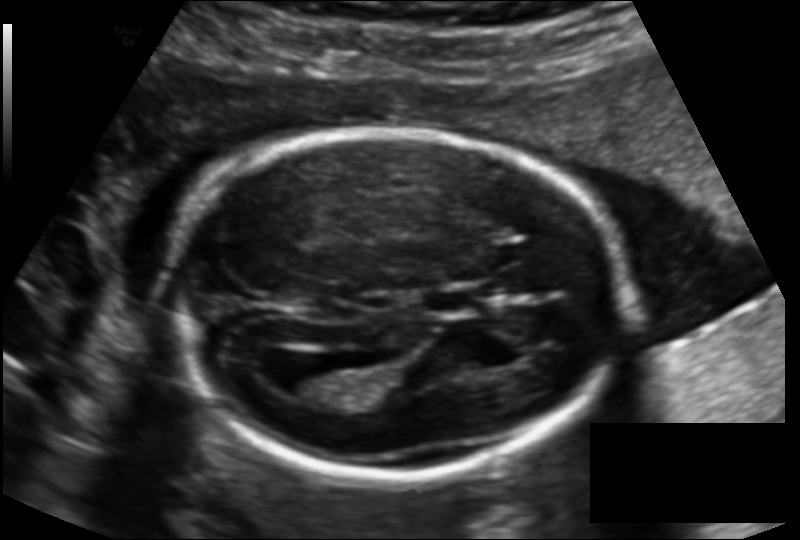
Estimate the fetal head circumference from this 2D ultrasound. Image width: 109.0 mm.

Head circumference: 181.4 mm.